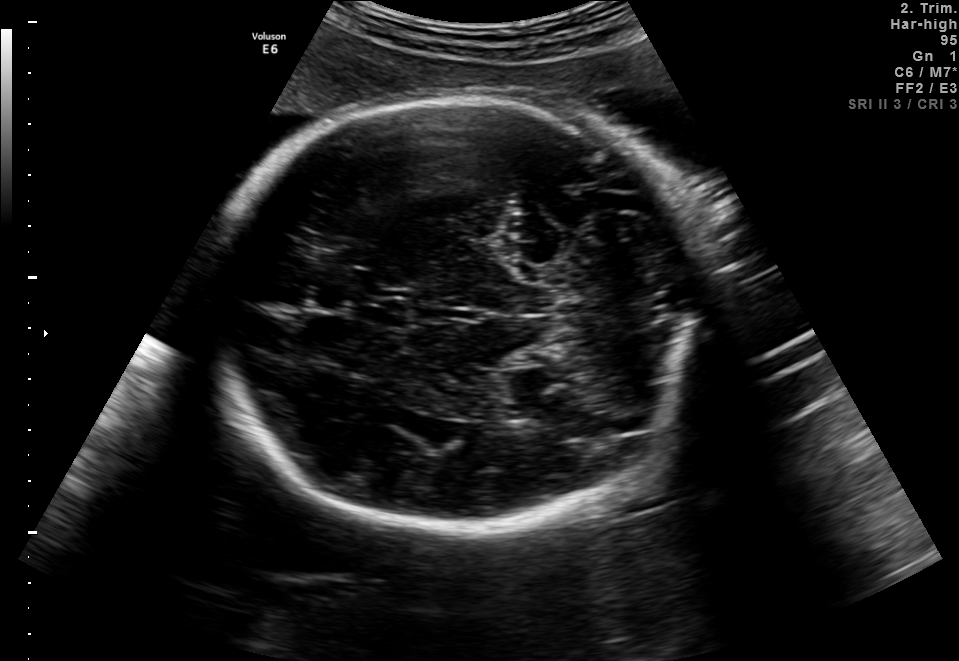
Fetal brain, trans-thalamic plane. Locate the fetal head.

Head: [204,97,693,536]